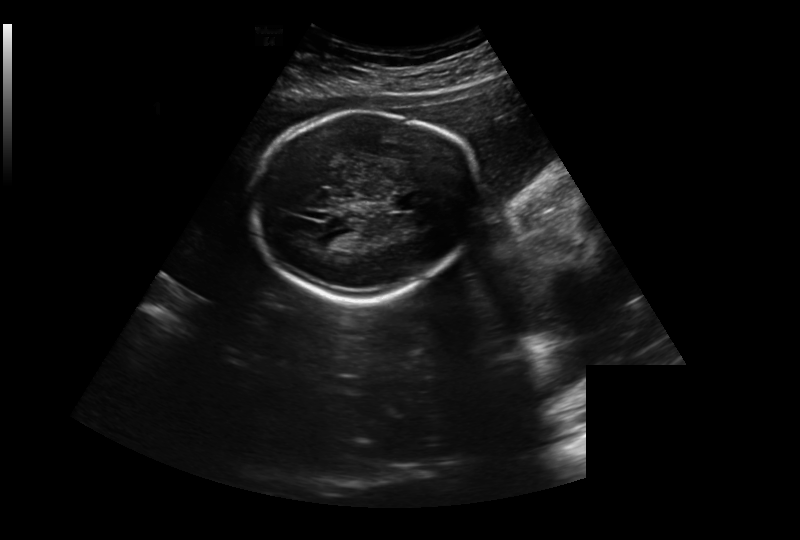
In this fetal head ultrasound, give the bounding box of the cavum septum pellucidum. Image width: 260.8 mm.

[390,192,425,212]